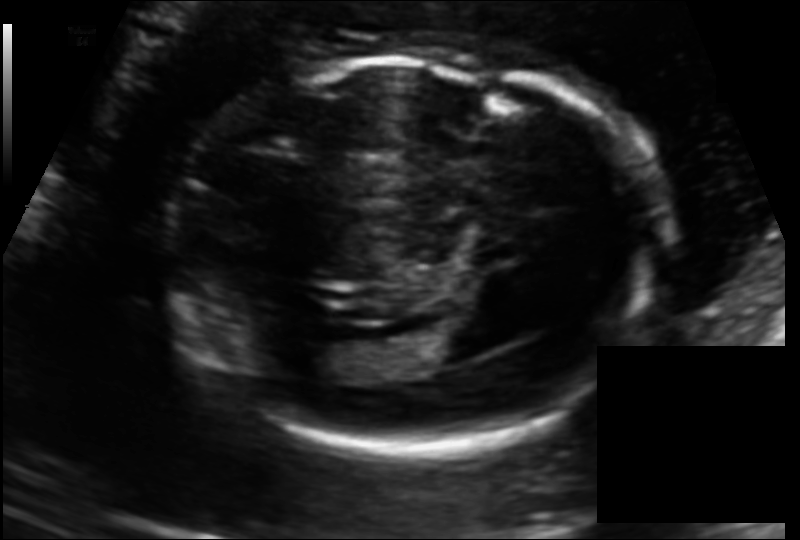
What is the fetal head circumference? Image width is 100.0 mm.

176.8 mm